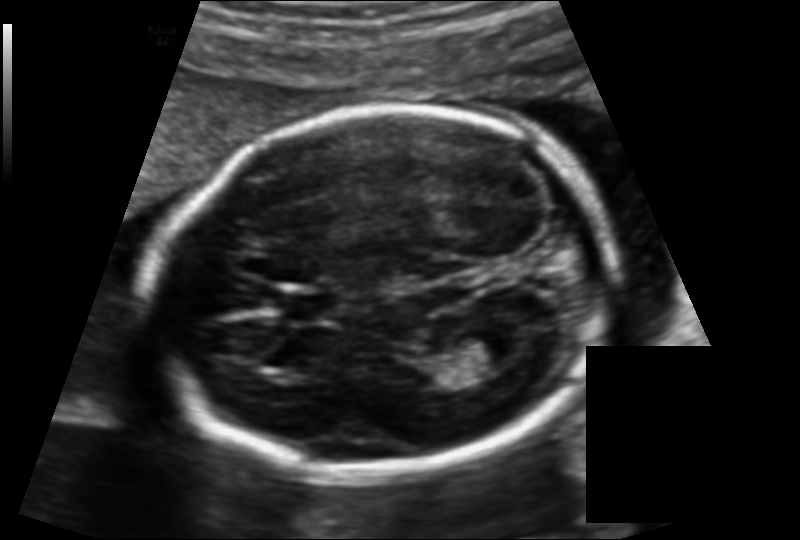
Fetal head ultrasound. Image width: 104.7 mm. Where is the lateral ventricle?

Lateral ventricle bounding box: [450,315,530,382]